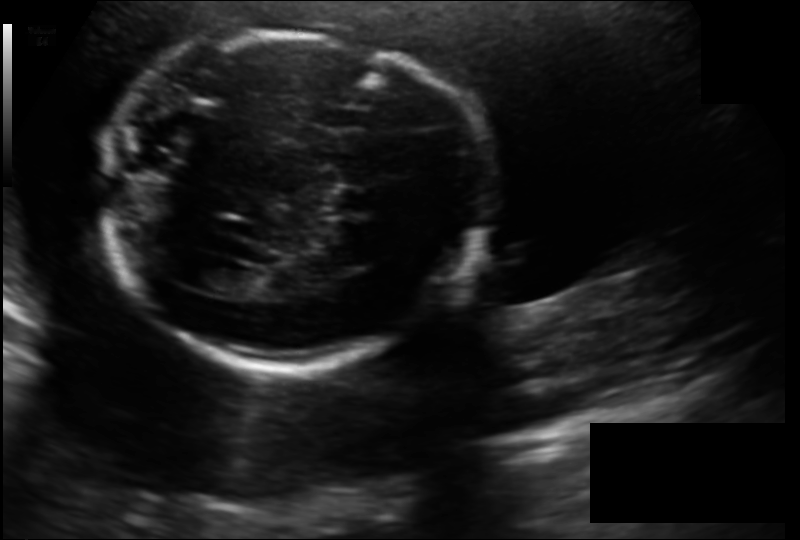
Fetal head ultrasound. Image width: 126.7 mm. Locate the fetal head.

Head: [98,34,486,367]